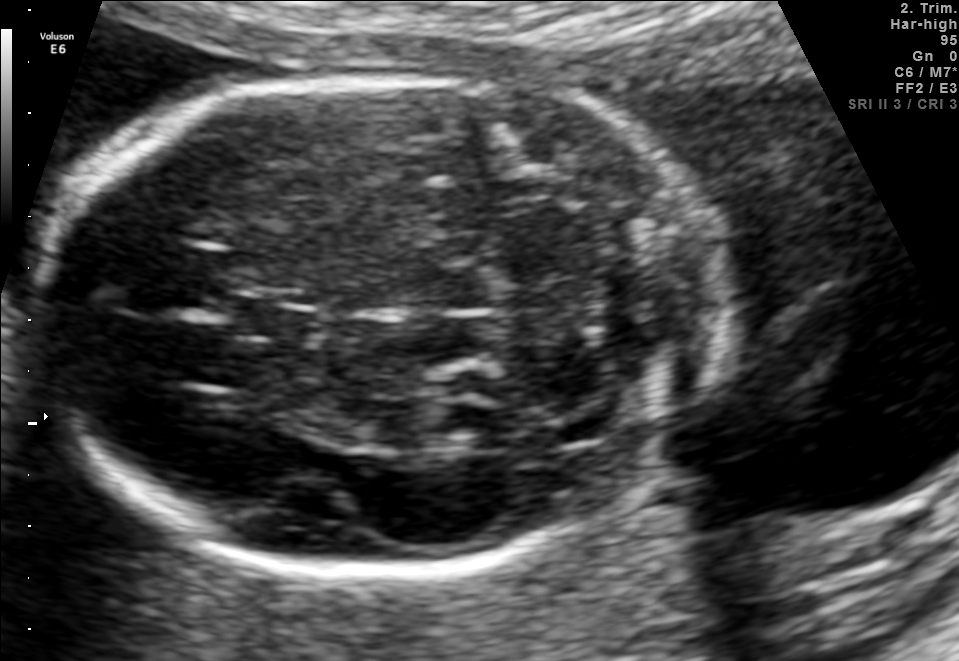
Fetal brain, trans-cerebellum plane. Where is the cavum septum pellucidum?

CSP bounding box: [232,295,321,345]